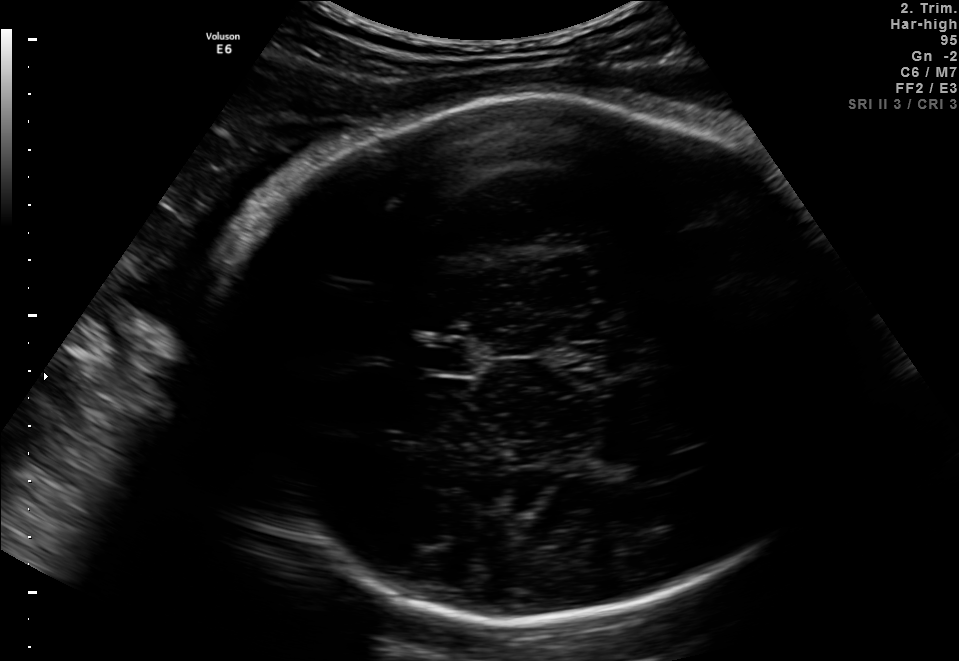
Fetal brain, trans-thalamic plane. Locate the cavum septum pellucidum.

CSP: [416,339,476,376]